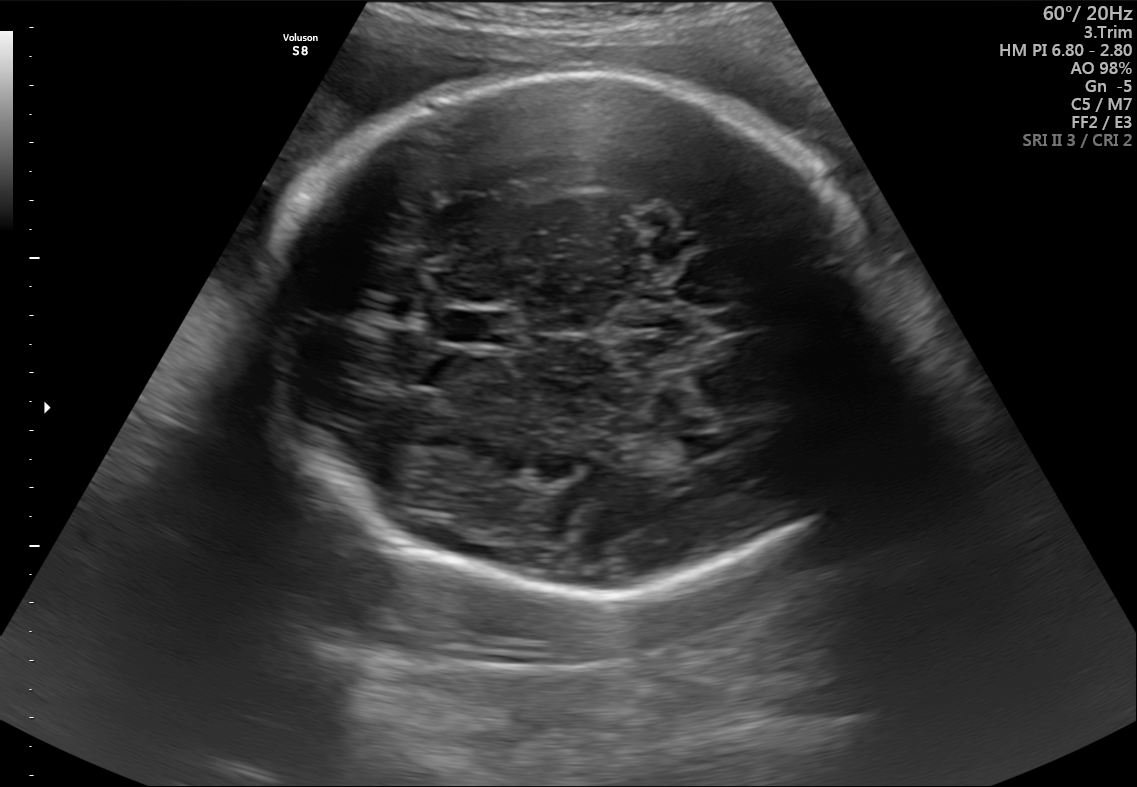
In this fetal brain, trans-thalamic plane, give the bounding box of the lateral ventricle.

[669,433,710,463]